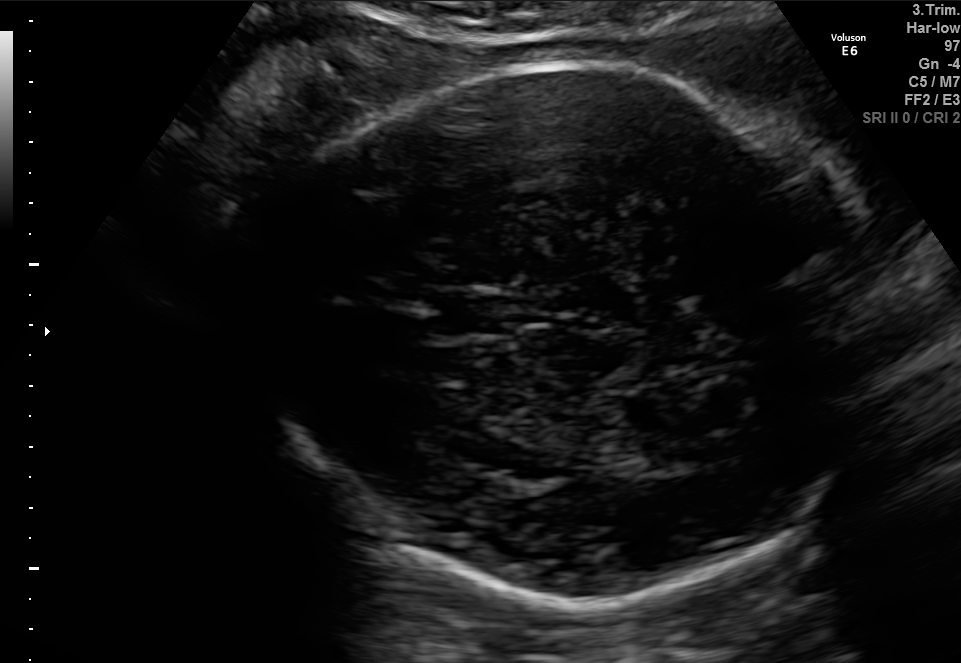
In this fetal brain, trans-thalamic plane, give bounding boxes for the head outline, cavum septum pellucidum (CSP), and lateral ventricle (LV), where visible.

Head: [244,60,882,605]
CSP: [425,295,512,334]